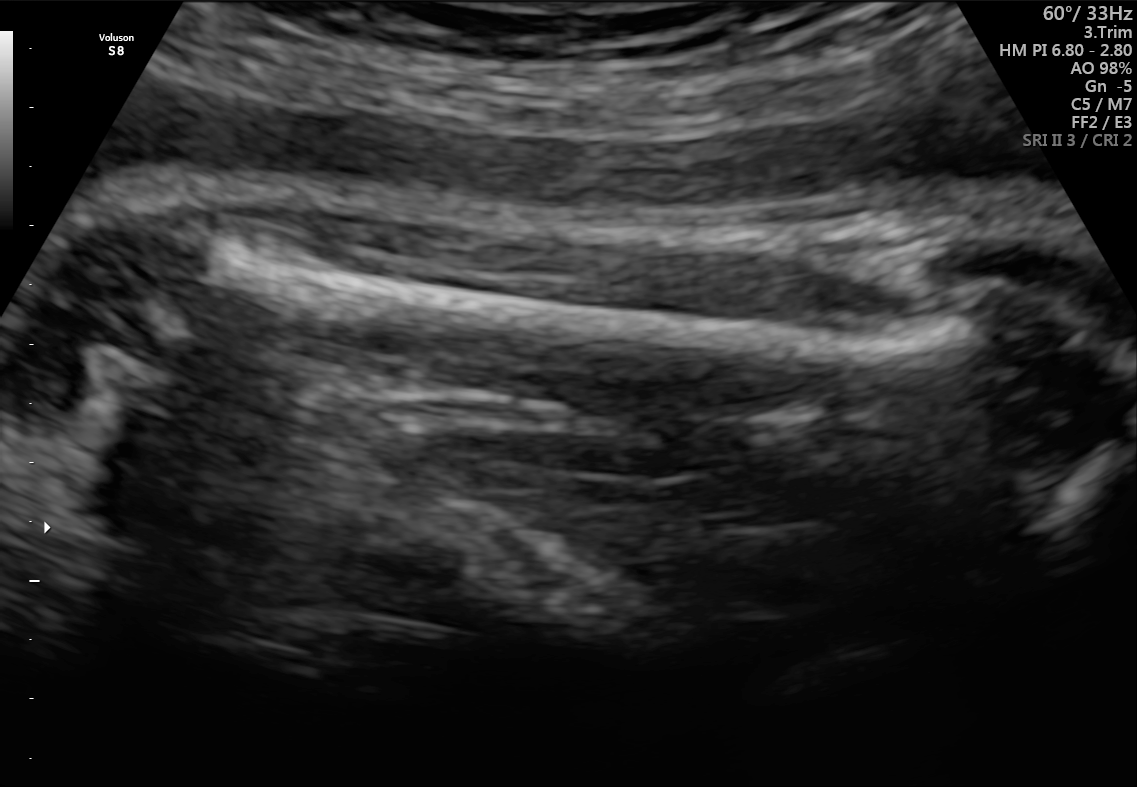
This is a 2D ultrasound frame. Does it show fetal abdomen, fetal brain, fetal femur, fetal thorax, maternal cervix, or other? If it's fetal brain and one of the three standard brain planes (trans-thalamic, trans-cerebellum, trans-ventricular), name which.

Fetal femur